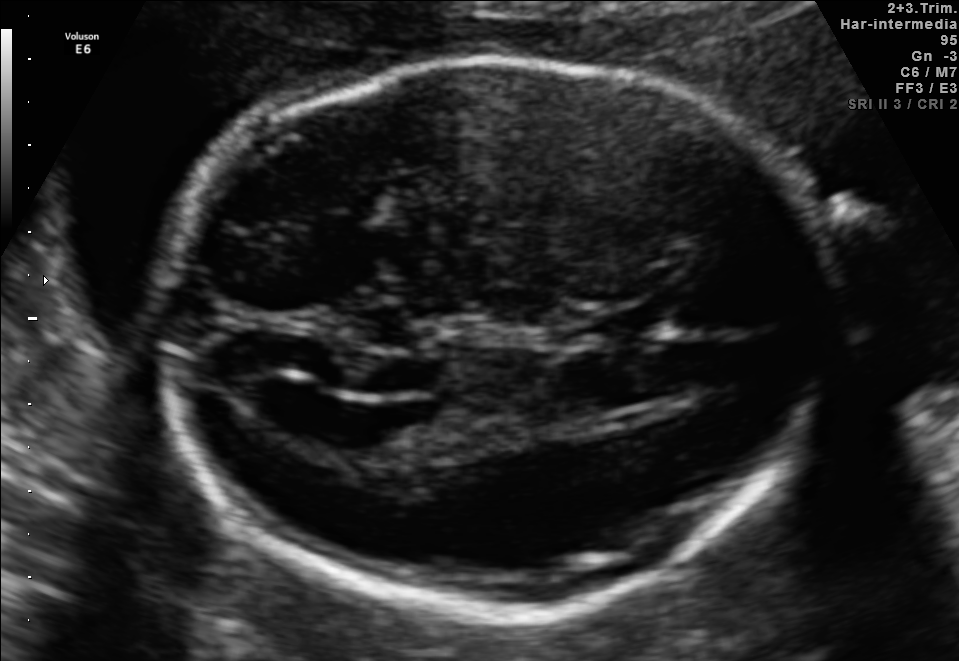
Fetal brain, trans-ventricular plane. Give [x1,y1,x2,y2] bounding boxes for each visible structure among: fetal head, CSP, LV.

Head: [143,47,864,626]